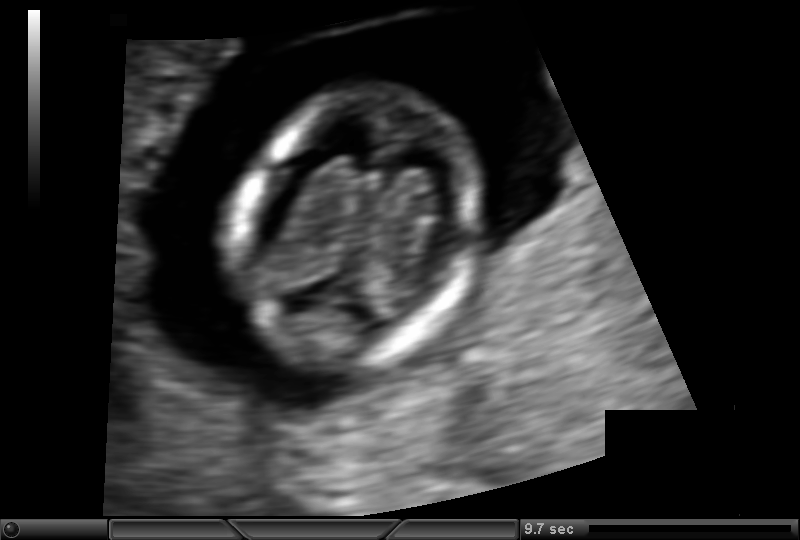
Fetal head ultrasound. Image width: 73.8 mm. Locate the fetal head.

Head: [229,84,489,376]